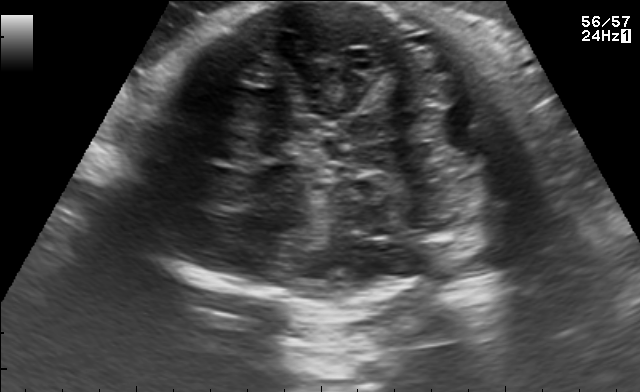
Fetal brain, trans-cerebellum plane. Locate the fetal head.

Head: [116,2,561,304]